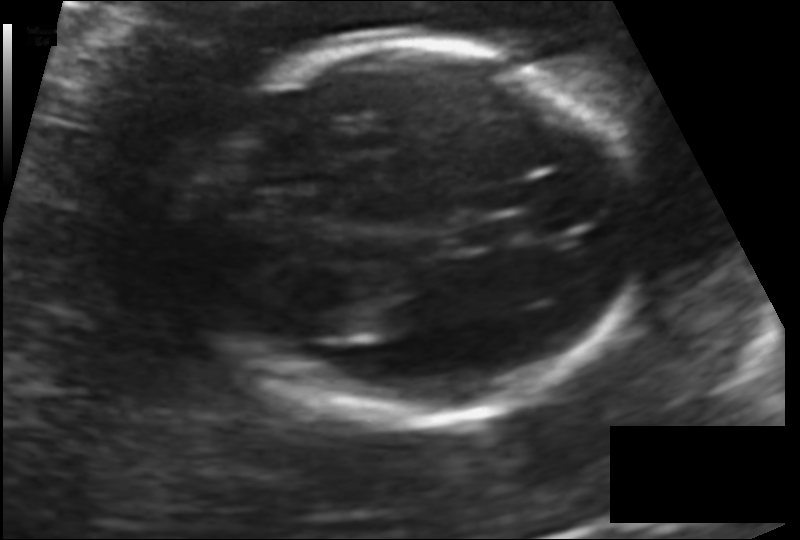
Estimate the fetal head circumference from this 2D ultrasound.

Head circumference: 173.2 mm (image width 104.5 mm).